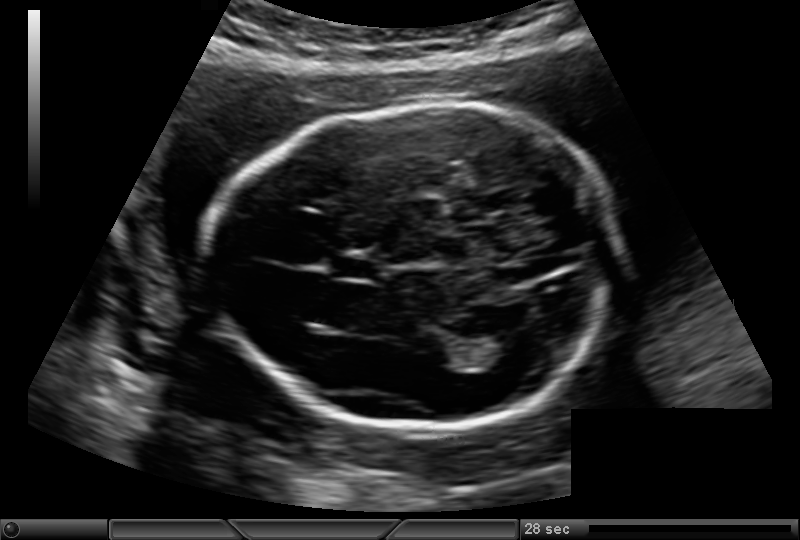
Fetal head ultrasound. Image width: 117.2 mm. Where is the fetal head?

Head bounding box: [209,107,616,430]